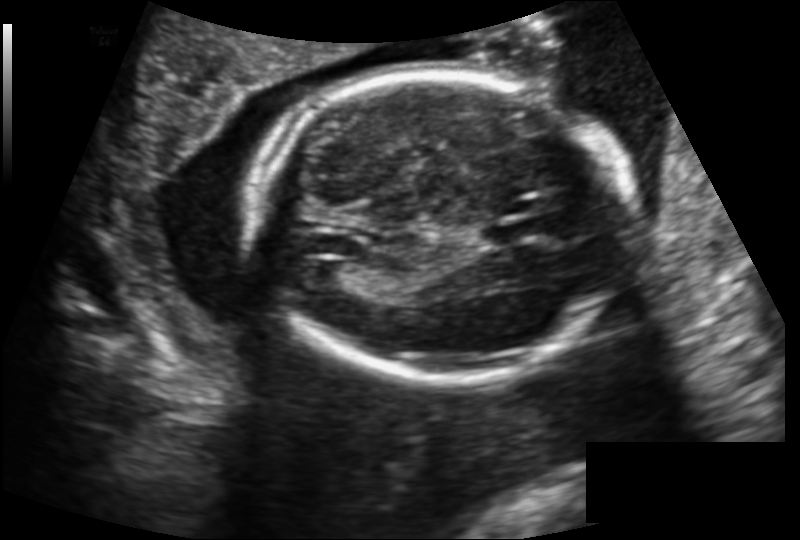
Measure the fetal head circumference shown in this ultrasound image. Image width: 127.5 mm.

Head circumference: 178.8 mm.